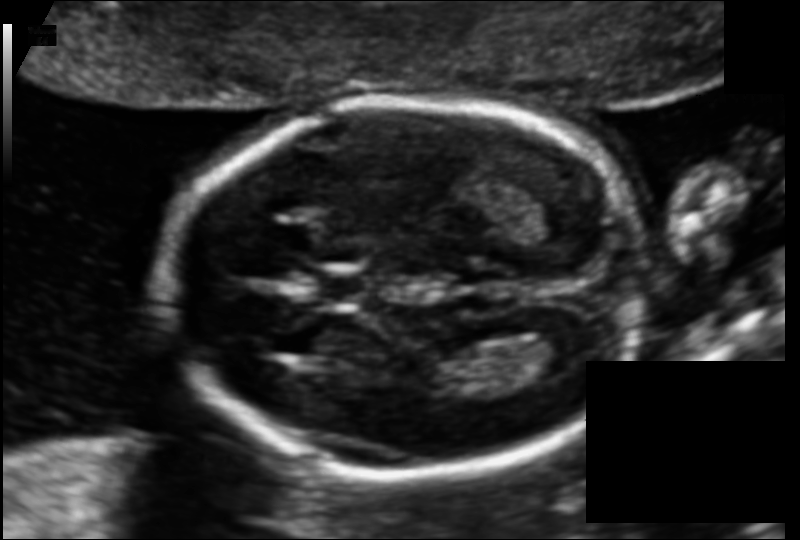
Fetal head ultrasound. Image width: 87.9 mm. Where is the cavum septum pellucidum?

CSP bounding box: [313,273,374,303]